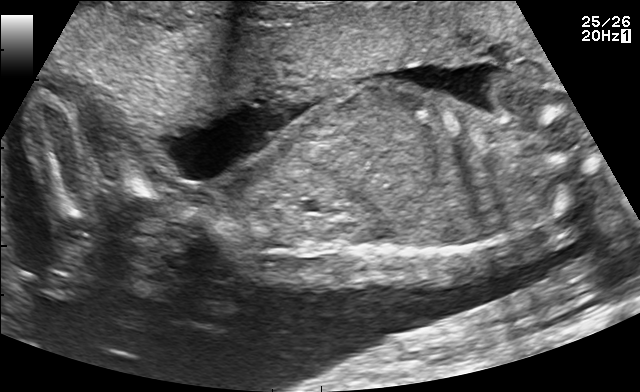
Identify the standard plane in this ultrasound image: fetal abdomen, fetal brain, fetal femur, fetal thorax, maternal cervix, or other. If it's fetal brain and one of the three standard brain planes (trans-thalamic, trans-cerebellum, trans-ventricular), name which.

Other